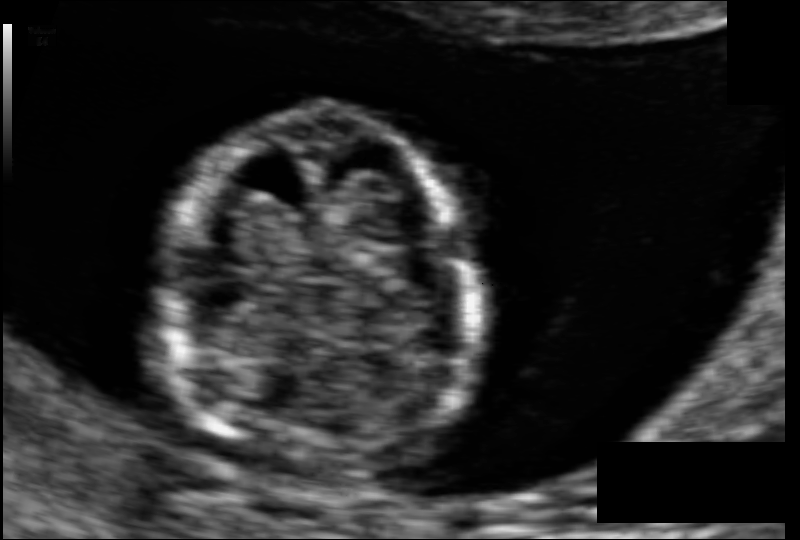
Fetal head ultrasound. Image width: 54.8 mm. Locate the fetal head and, if visible, the cavum septum pellucidum (CSP) and lateral ventricle (LV). Give bounding boxes as [x1,y1,x2,y2].

Head: [166,113,481,484]